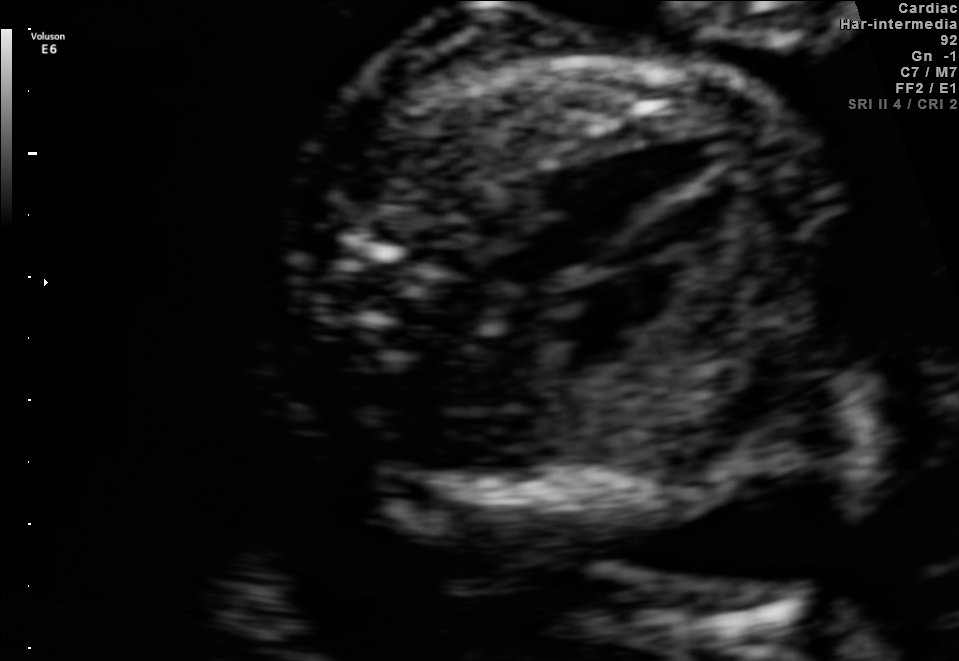
Classify this ultrasound image as one of these — fetal abdomen, fetal brain, fetal femur, fetal thorax, maternal cervix, or other. If it's fetal brain and one of the three standard brain planes (trans-thalamic, trans-cerebellum, trans-ventricular), name which.

Fetal thorax